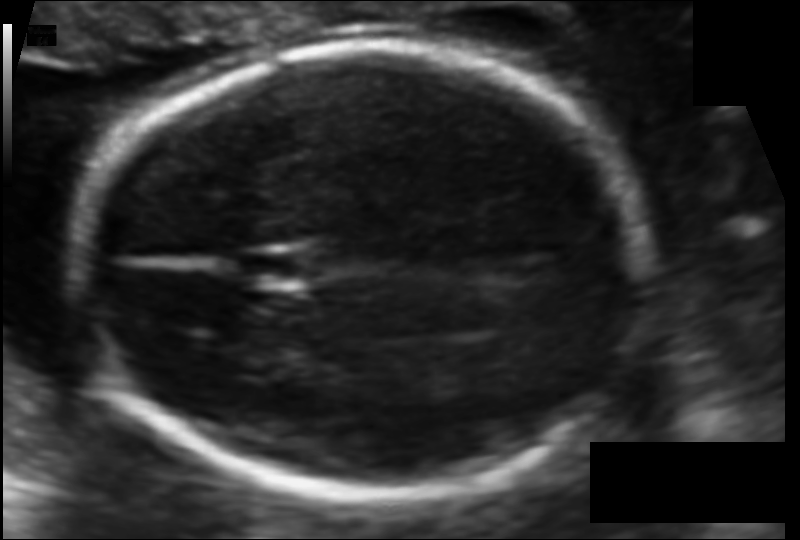
What is the fetal head circumference? Image width is 84.8 mm.

178.5 mm